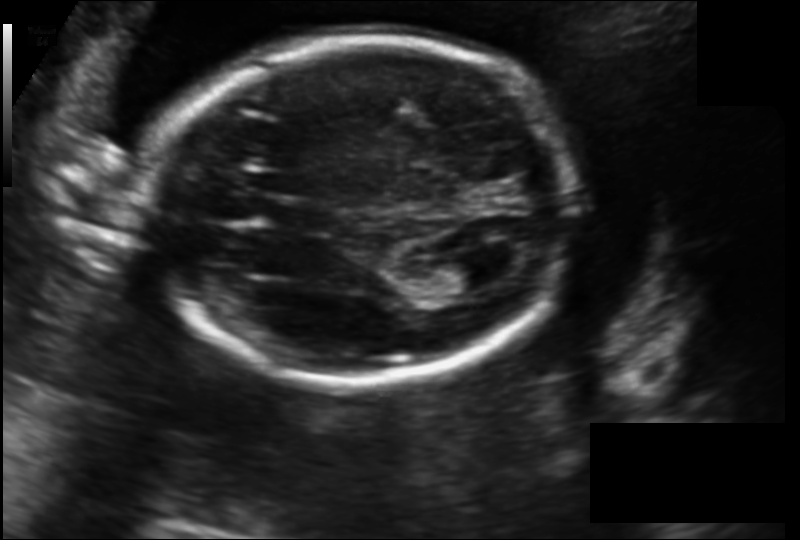
In this fetal head ultrasound, give bounding boxes for the head outline, cavum septum pellucidum (CSP), and lateral ventricle (LV), where visible. Image width: 121.4 mm.

Head: [147,38,573,381]
Lateral ventricle: [431,250,506,299]